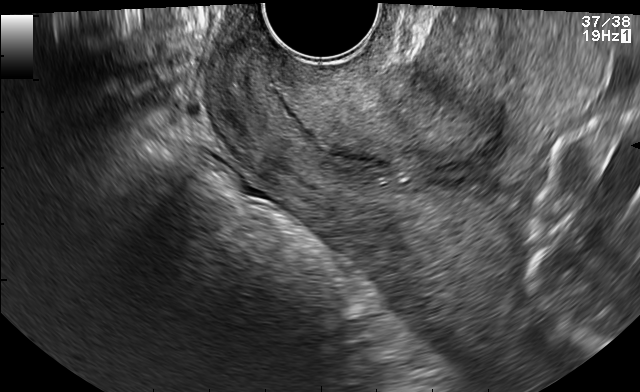
Classify this ultrasound image as one of these — fetal abdomen, fetal brain, fetal femur, fetal thorax, maternal cervix, or other. If it's fetal brain and one of the three standard brain planes (trans-thalamic, trans-cerebellum, trans-ventricular), name which.

Maternal cervix